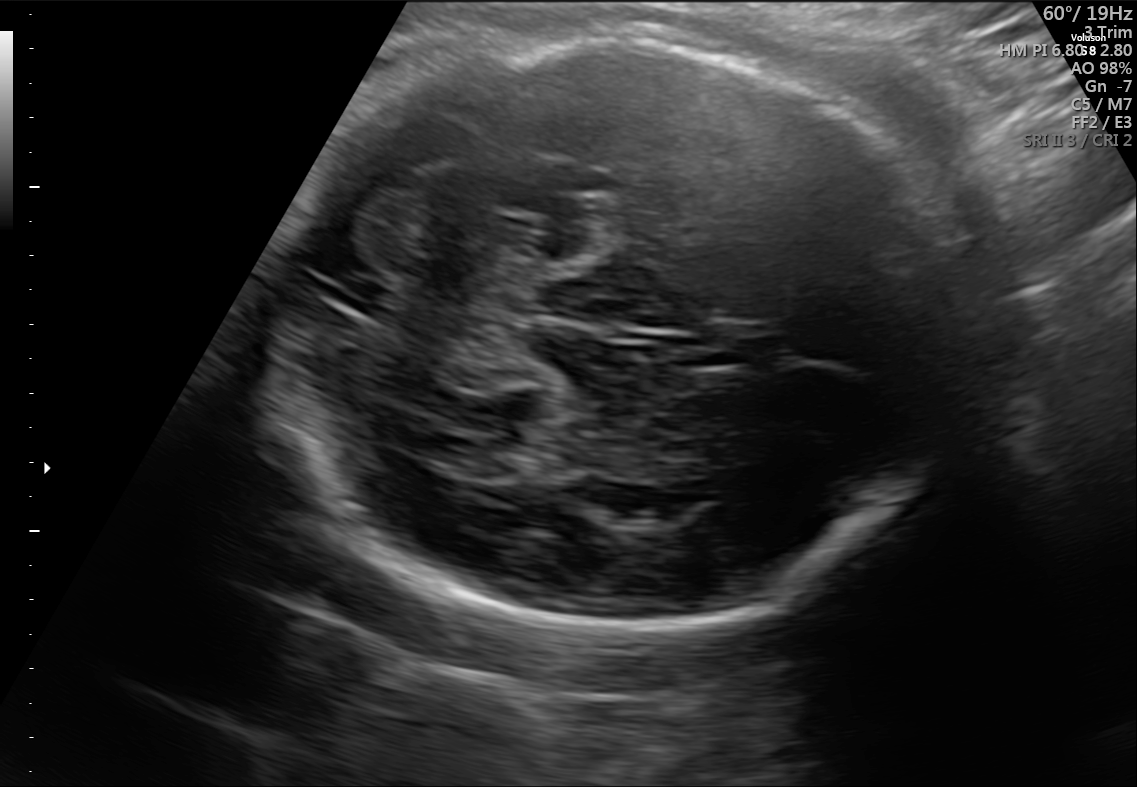
Fetal brain, trans-cerebellum plane. Locate the fetal head.

Head: [274,36,960,627]